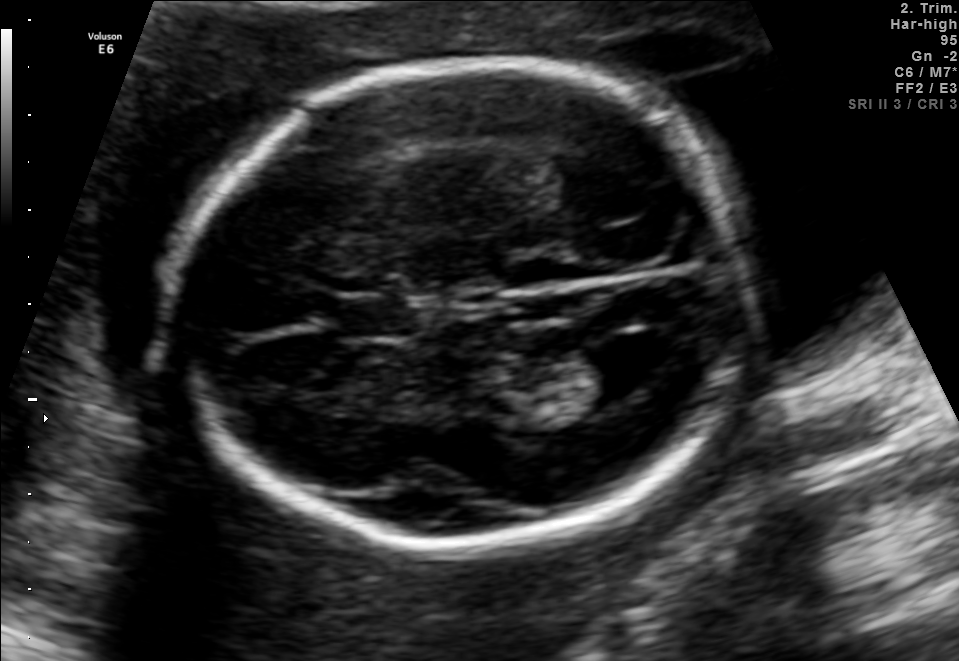
Fetal brain, trans-ventricular plane. Locate the fetal head and, if visible, the cavum septum pellucidum (CSP) and lateral ventricle (LV). Give bounding boxes as [x1,y1,x2,y2].

Head: [160,57,761,562]
CSP: [318,294,424,342]
Lateral ventricle: [566,325,678,412]